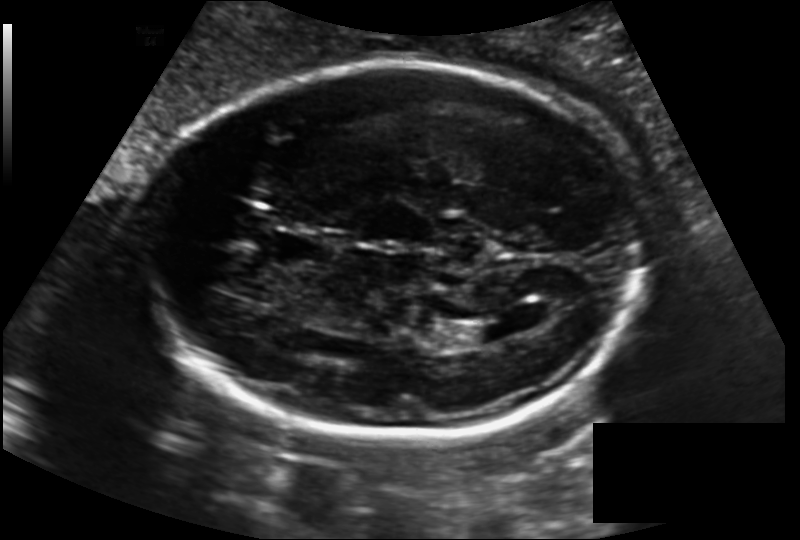
In this fetal head ultrasound, give the bounding box of the cavum septum pellucidum. Image width: 130.6 mm.

[271,226,335,270]